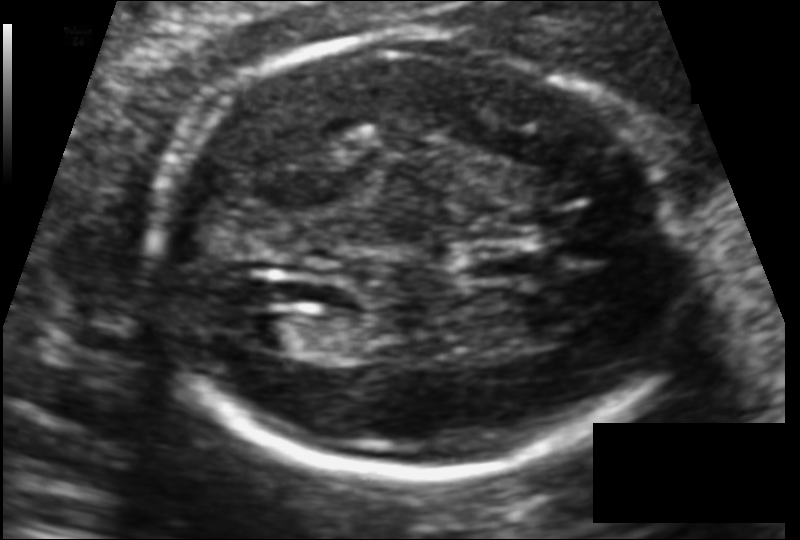
From this fetal ultrasound, estimate the head circumference (image width 88.1 mm).

Head circumference: 174.7 mm.